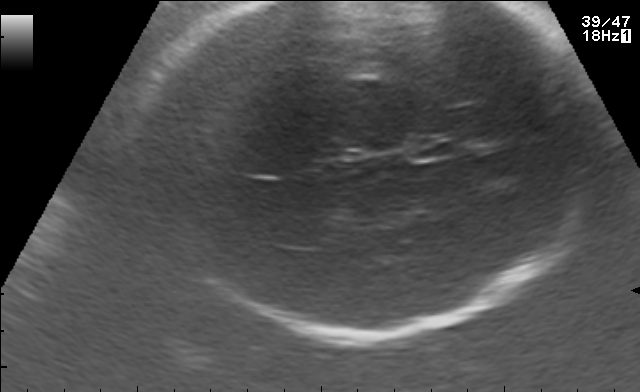
In this fetal brain, trans-thalamic plane, give bounding boxes for the head outline, cavum septum pellucidum (CSP), and lateral ventricle (LV), where visible.

Head: [121,2,602,330]
CSP: [405,132,457,162]